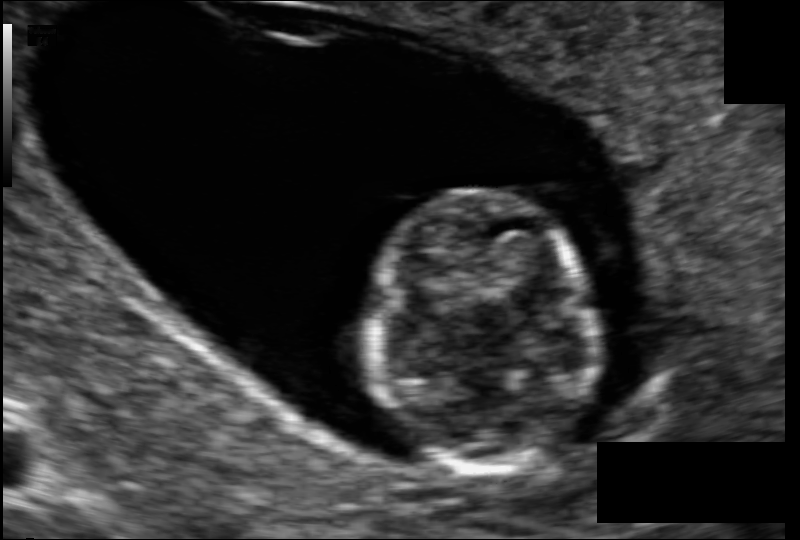
In this fetal head ultrasound, give bounding boxes for the head outline, cavum septum pellucidum (CSP), and lateral ventricle (LV), where visible. Image width: 73.7 mm.

Head: [370,192,591,469]